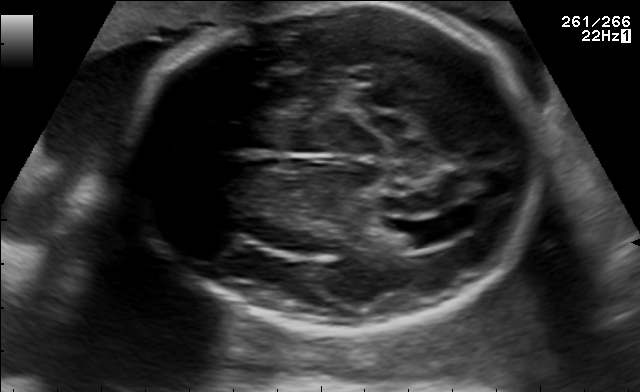
Fetal brain, trans-ventricular plane. Where is the fetal head?

Head bounding box: [125,4,552,332]